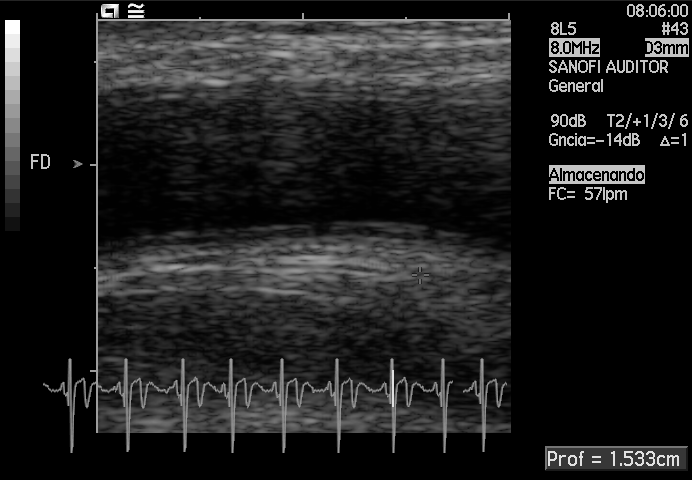
Classify this ultrasound image as one of these — fetal abdomen, fetal brain, fetal femur, fetal thorax, maternal cervix, or other. If it's fetal brain and one of the three standard brain planes (trans-thalamic, trans-cerebellum, trans-ventricular), name which.

Other